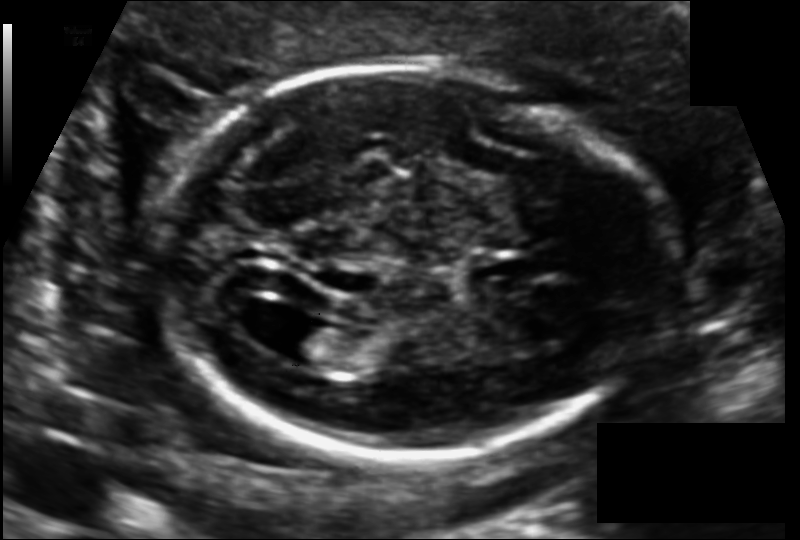
Estimate the fetal head circumference from this 2D ultrasound. Image width: 94.6 mm.

Head circumference: 171.2 mm.